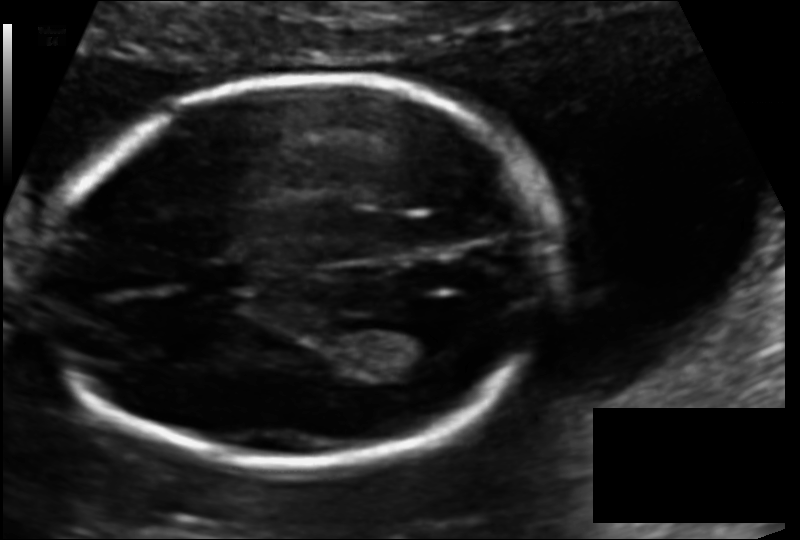
Fetal head ultrasound. Image width: 90.5 mm. Where is the cavum septum pellucidum?

CSP bounding box: [180,258,252,300]